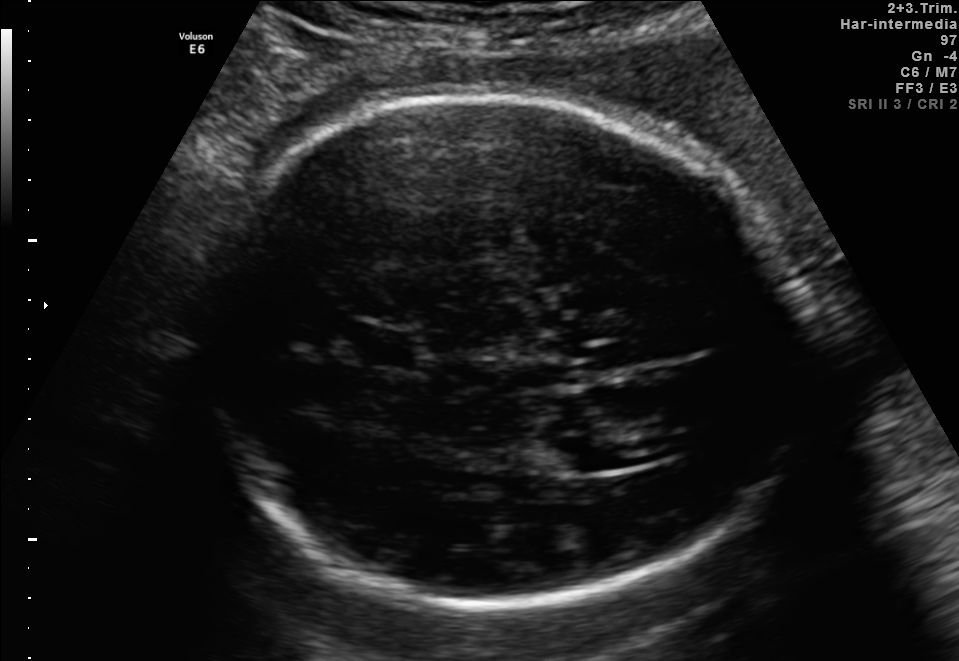
Fetal brain, trans-ventricular plane. Where is the cavum septum pellucidum?

CSP bounding box: [341,320,437,378]